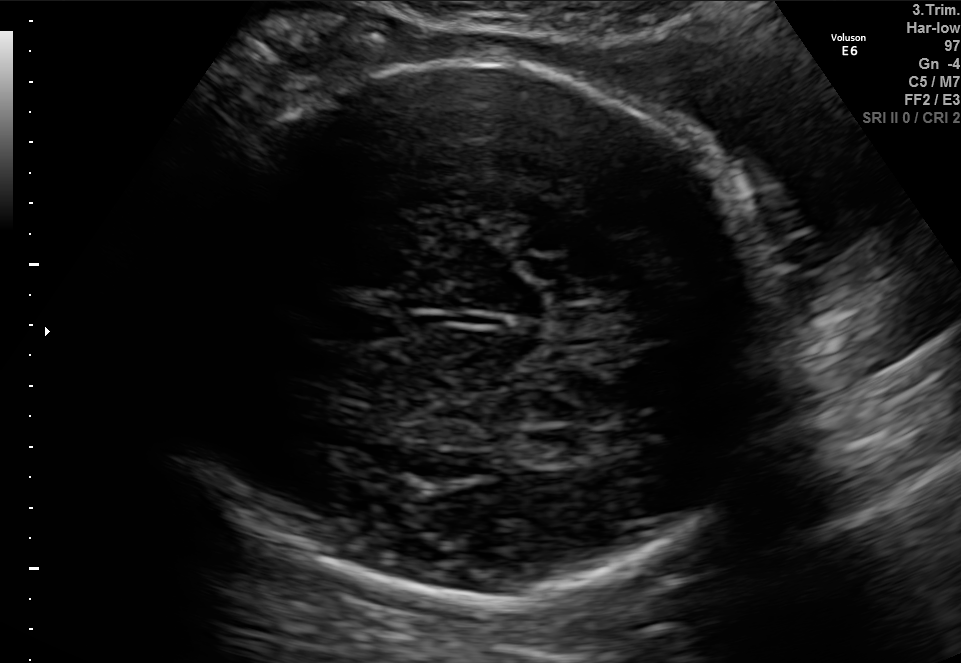
In this fetal brain, trans-thalamic plane, give the bounding box of the fetal head.

[157,60,774,607]